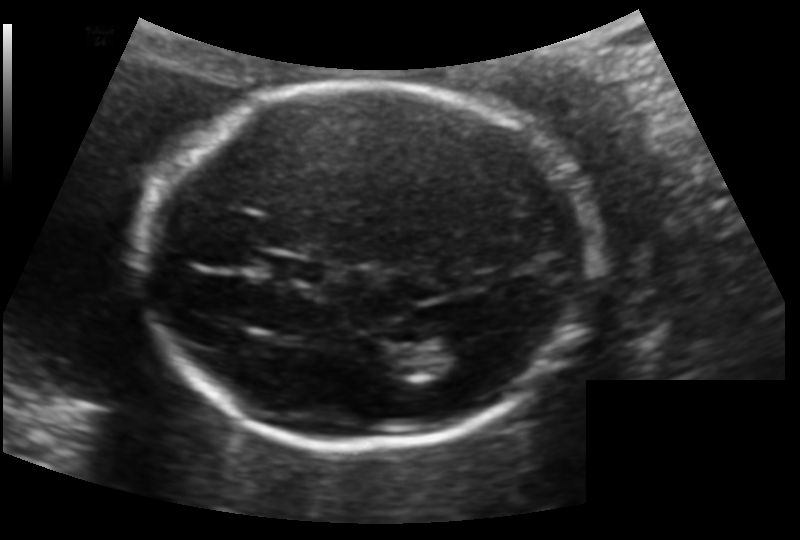
Fetal head ultrasound. Image width: 106.4 mm. Locate the fetal head and, if visible, the cavum septum pellucidum (CSP) and lateral ventricle (LV). Give bounding boxes as [x1,y1,x2,y2].

Head: [143,83,587,449]
CSP: [263,251,328,290]
Lateral ventricle: [424,329,484,375]